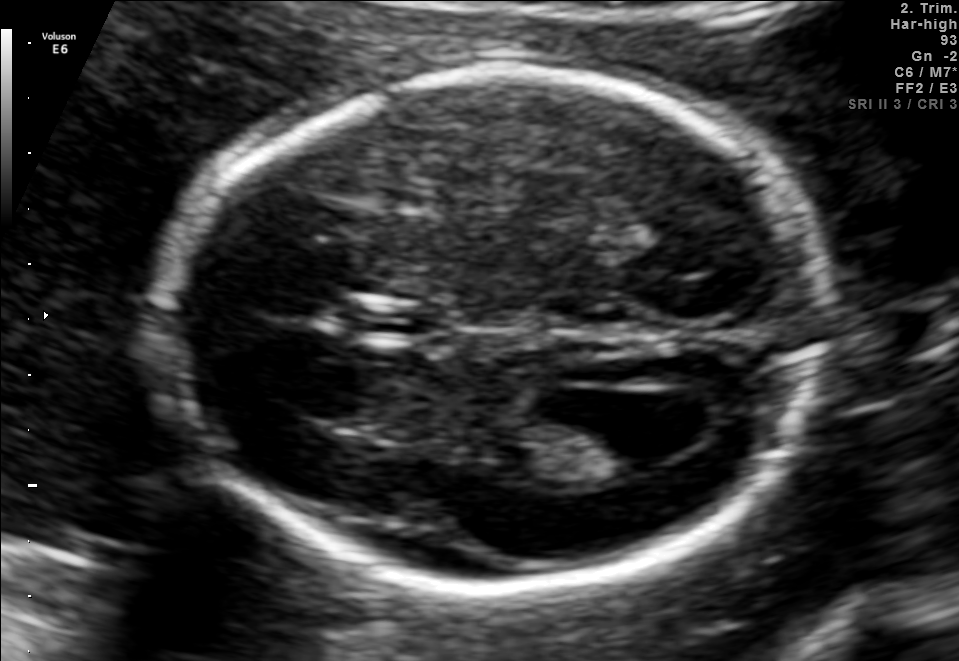
Fetal brain, trans-ventricular plane. Locate the lateral ventricle.

Lateral ventricle: [563,383,697,487]